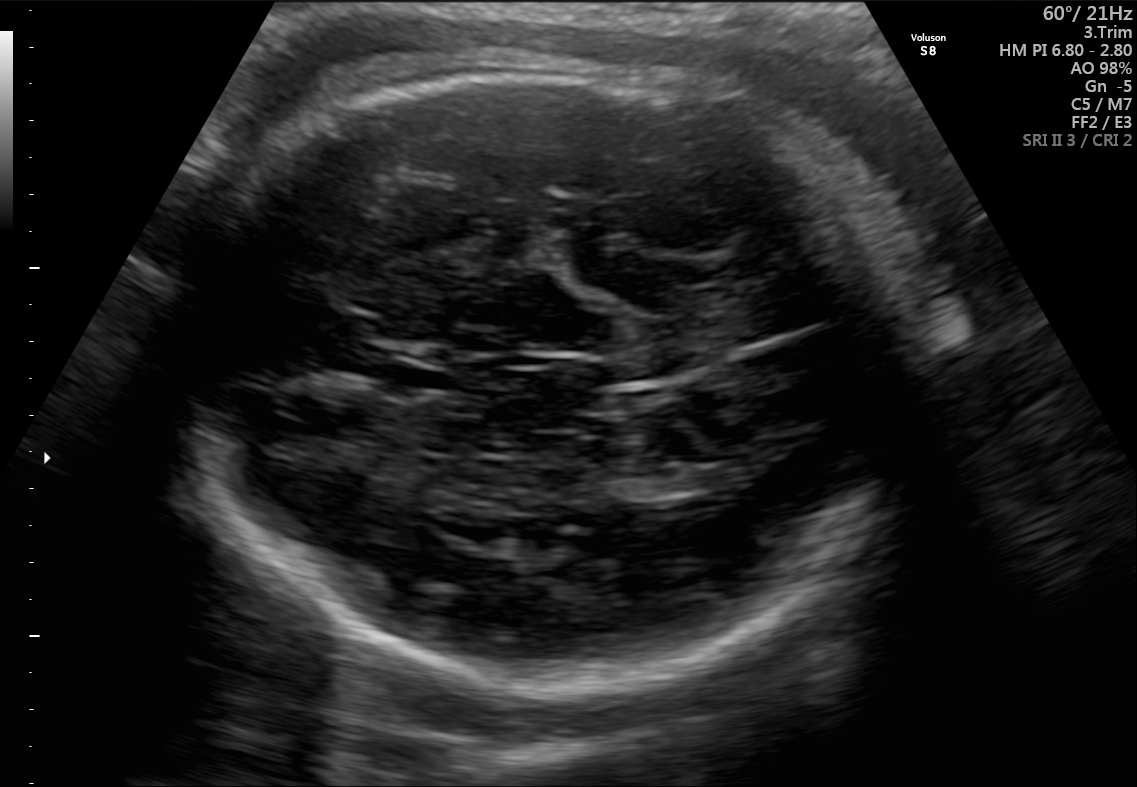
Fetal brain, trans-thalamic plane. Where is the cavum septum pellucidum?

CSP bounding box: [380,355,457,396]